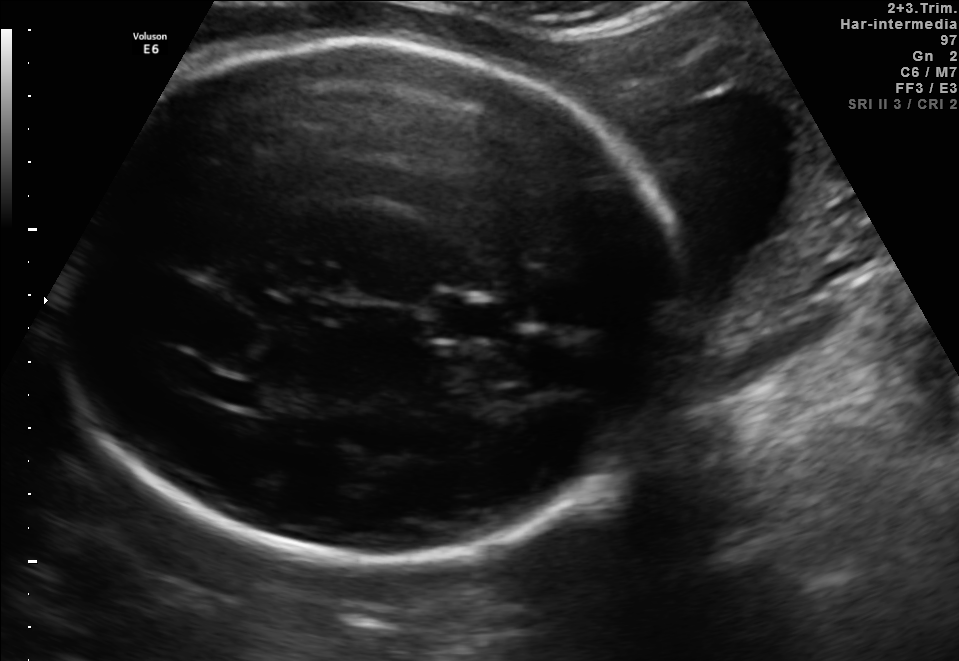
In this fetal brain, trans-thalamic plane, give bounding boxes for the head outline, cavum septum pellucidum (CSP), and lateral ventricle (LV), where visible.

Head: [48,42,695,557]
CSP: [434,305,511,337]
Lateral ventricle: [210,374,264,410]